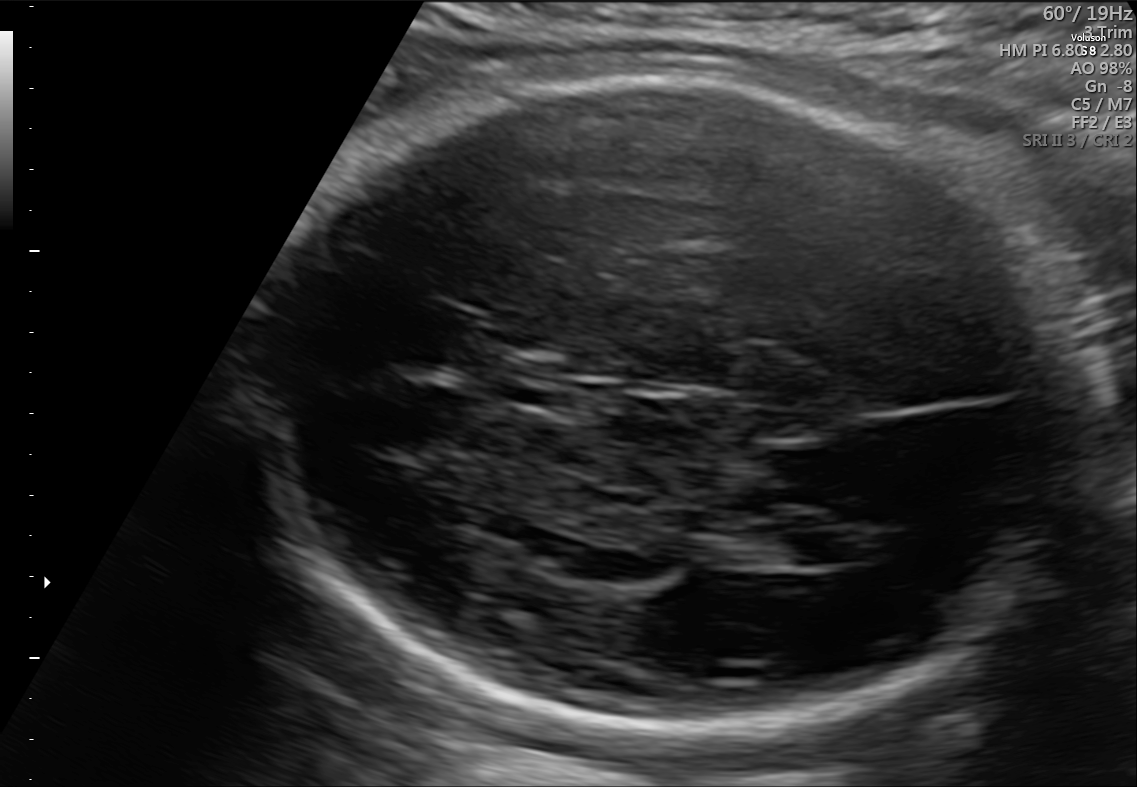
Fetal brain, trans-ventricular plane. Where is the cavum septum pellucidum?

CSP bounding box: [494,355,583,413]